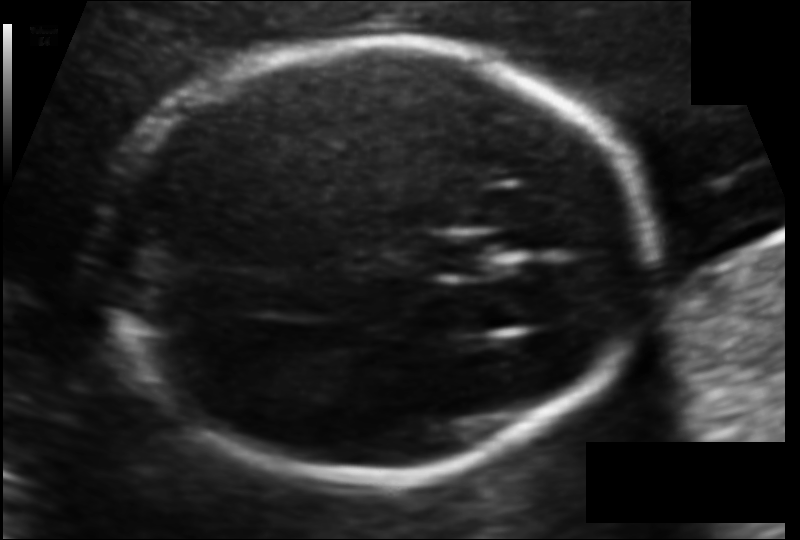
In this fetal head ultrasound, give bounding boxes for the head outline, cavum septum pellucidum (CSP), and lateral ventricle (LV), where visible. Image width: 83.5 mm.

Head: [105,41,650,480]
CSP: [429,235,497,278]